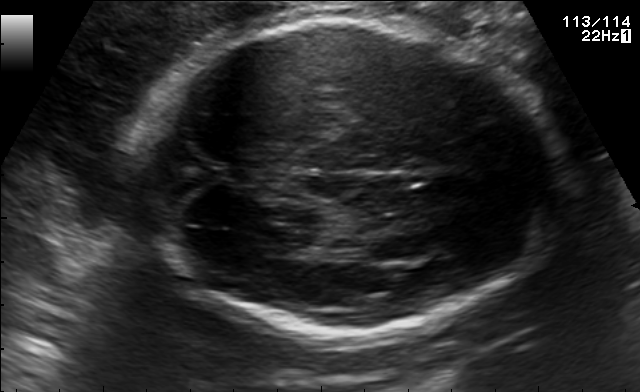
Fetal brain, trans-thalamic plane. Locate the fetal head and, if visible, the cavum septum pellucidum (CSP) and lateral ventricle (LV). Give bounding boxes as [x1,y1,x2,y2].

Head: [131,18,577,336]